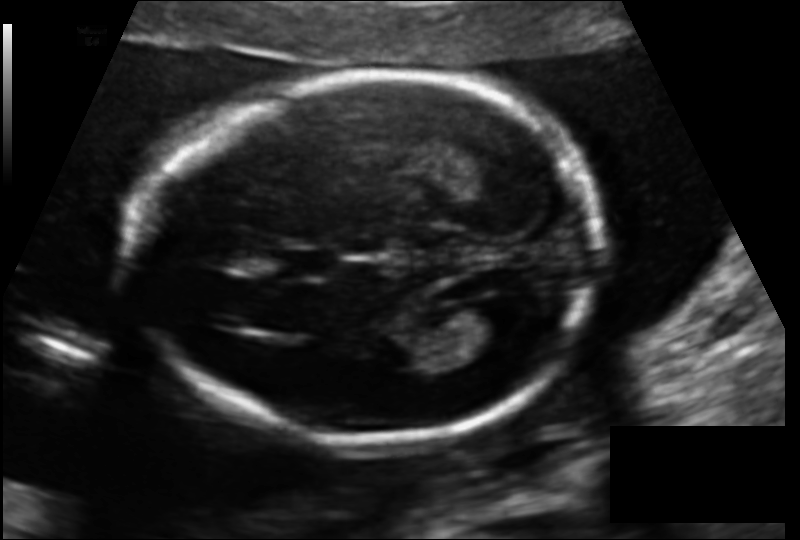
Fetal head ultrasound. Image width: 100.2 mm. Where is the cavum septum pellucidum?

CSP bounding box: [278,248,333,277]